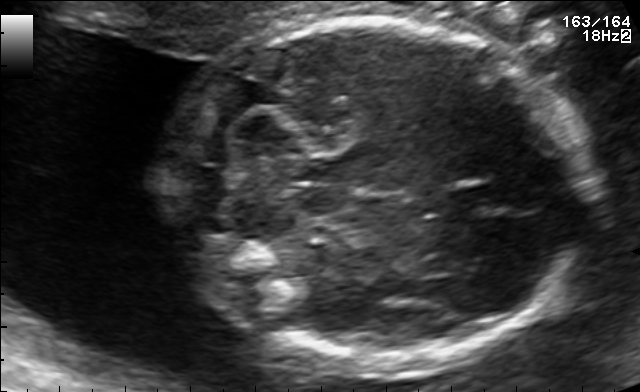
Fetal brain, trans-cerebellum plane. Give [x1,y1,x2,y2] bounding boxes for each visible structure among: fetal head, CSP, LV.

Head: [170,17,589,370]
CSP: [444,179,503,221]